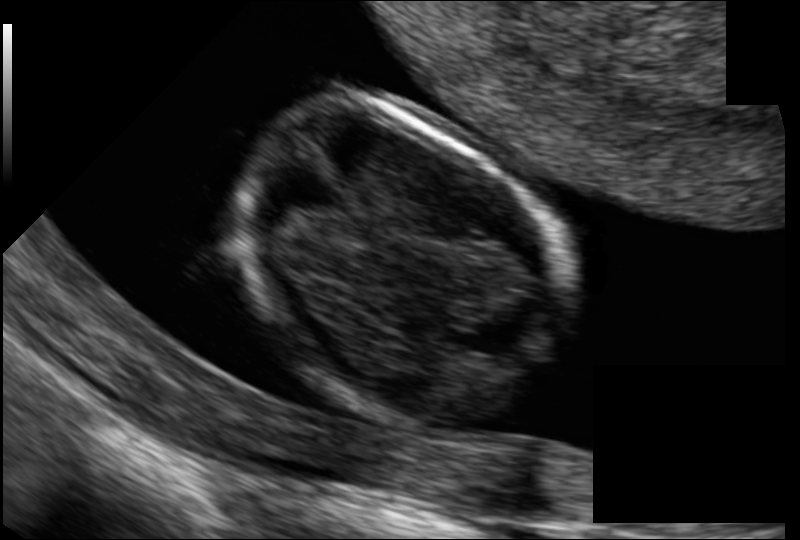
Estimate the fetal head circumference from this 2D ultrasound. Image width: 55.2 mm.

Head circumference: 72.7 mm.